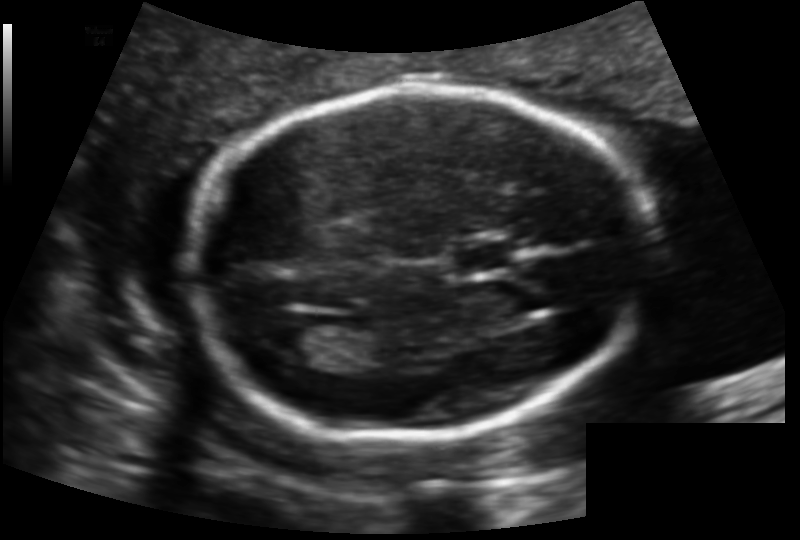
In this fetal head ultrasound, give bounding boxes for the head outline, cavum septum pellucidum (CSP), and lateral ventricle (LV), where visible. Image width: 103.4 mm.

Head: [189,86,652,435]
CSP: [450,239,514,277]
Lateral ventricle: [267,319,333,368]